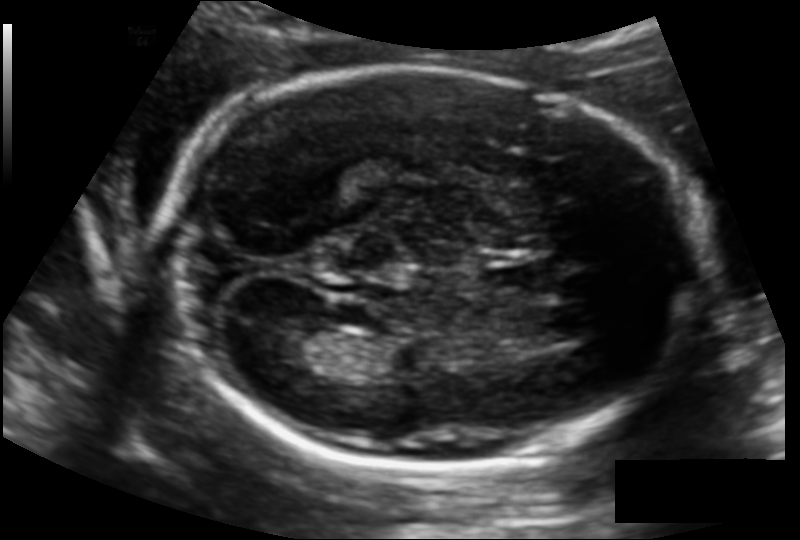
Fetal head ultrasound. Image width: 103.6 mm. Where is the fetal head?

Head bounding box: [162,69,693,465]